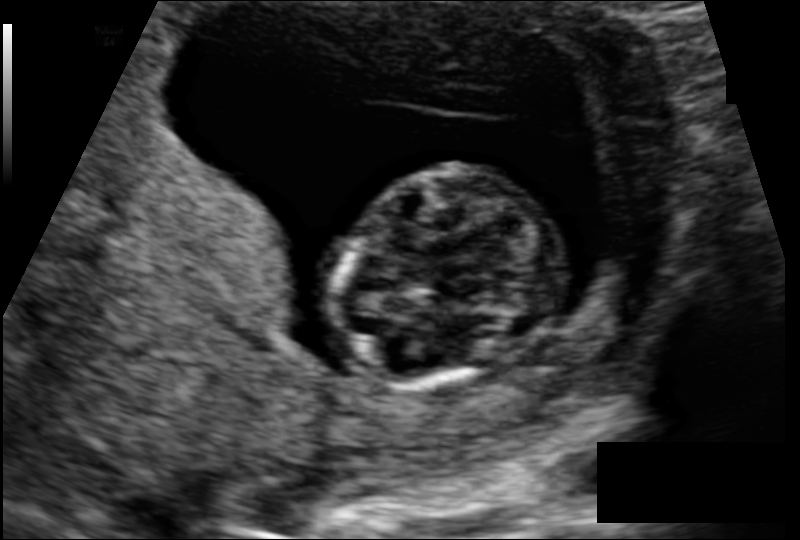
Fetal head ultrasound. Image width: 86.1 mm. Locate the fetal head and, if visible, the cavum septum pellucidum (CSP) and lateral ventricle (LV). Give bounding boxes as [x1,y1,x2,y2].

Head: [337,162,543,391]